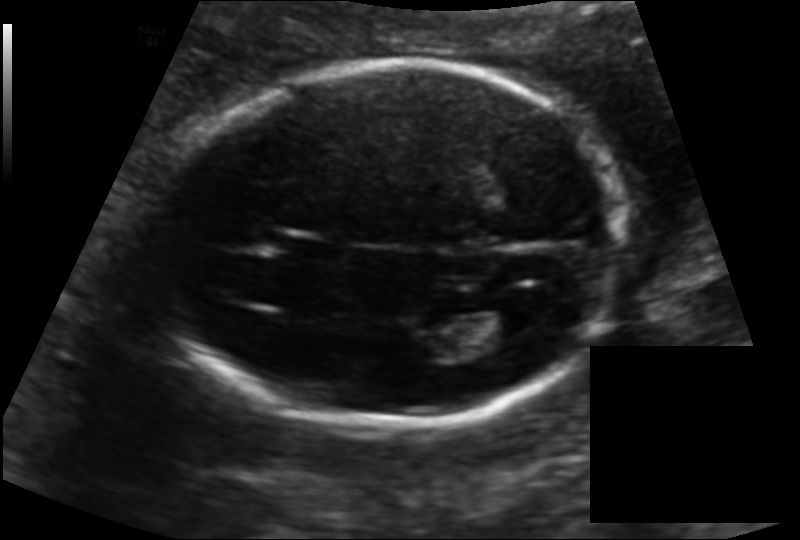
Fetal head ultrasound. Image width: 110.8 mm. Give [x1,y1,x2,y2] bounding boxes for each visible structure among: fetal head, CSP, LV.

Head: [163,64,619,426]
CSP: [266,227,336,266]
Lateral ventricle: [457,287,544,352]